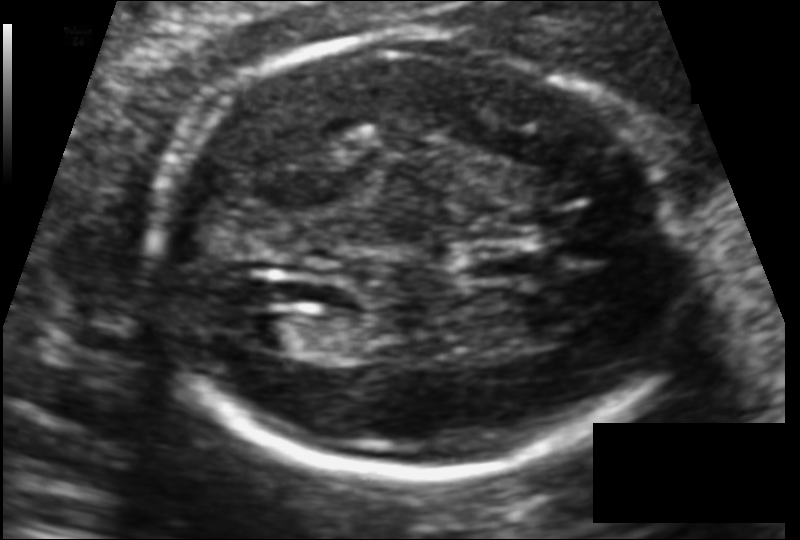
Estimate the fetal head circumference from this 2D ultrasound.

Head circumference: 174.7 mm (image width 88.1 mm).